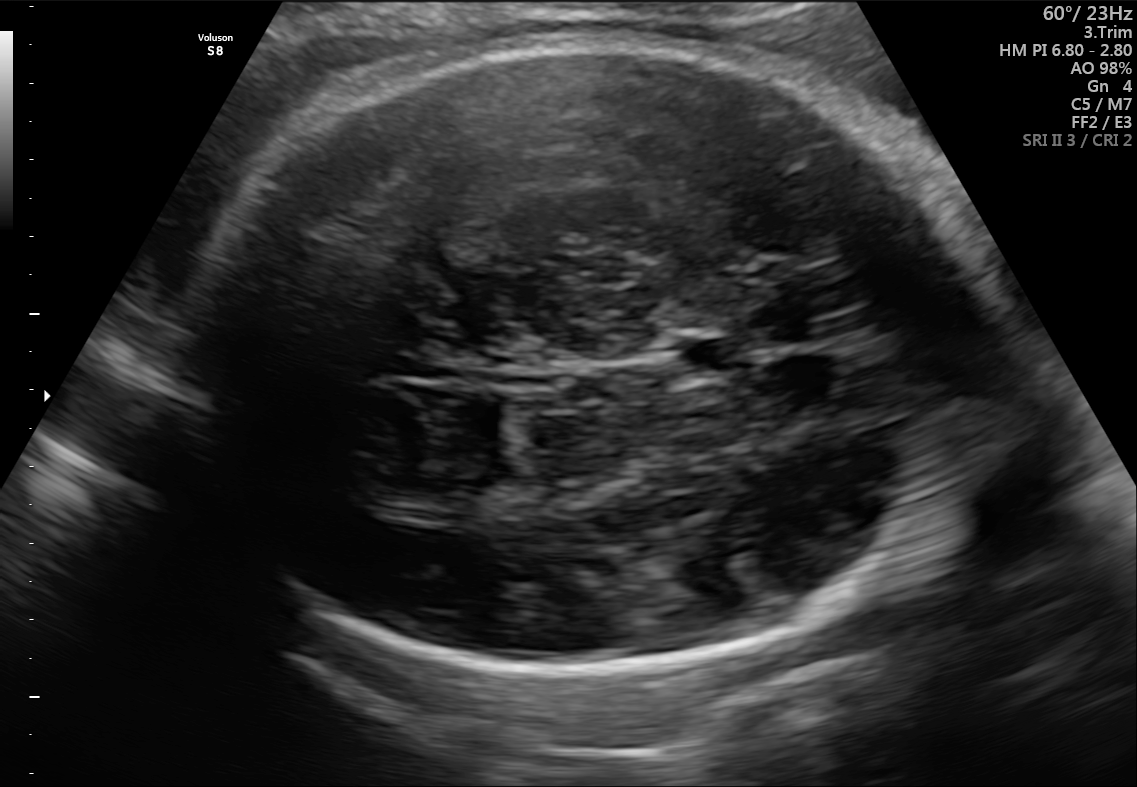
This is a 2D ultrasound frame. Does it show fetal abdomen, fetal brain, fetal femur, fetal thorax, maternal cervix, or other? If it's fetal brain and one of the three standard brain planes (trans-thalamic, trans-cerebellum, trans-ventricular), name which.

Fetal brain (trans-thalamic plane)